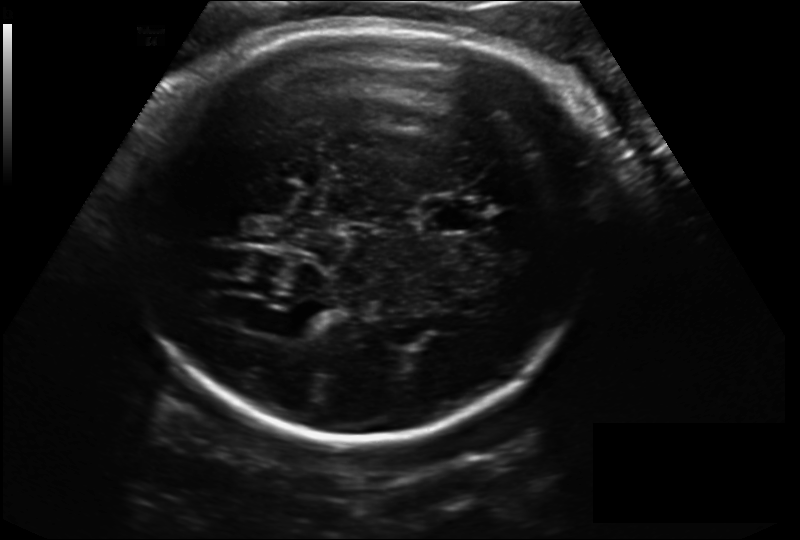
In this fetal head ultrasound, give the bounding box of the cavum septum pellucidum. Image width: 158.7 mm.

[423,199,485,232]